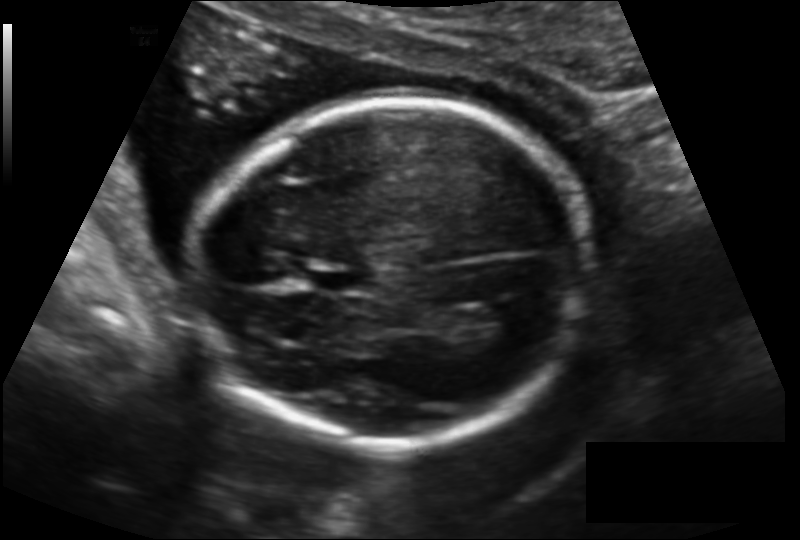
Fetal head ultrasound. Image width: 111.8 mm. Locate the cavum septum pellucidum.

CSP: [309,264,370,297]